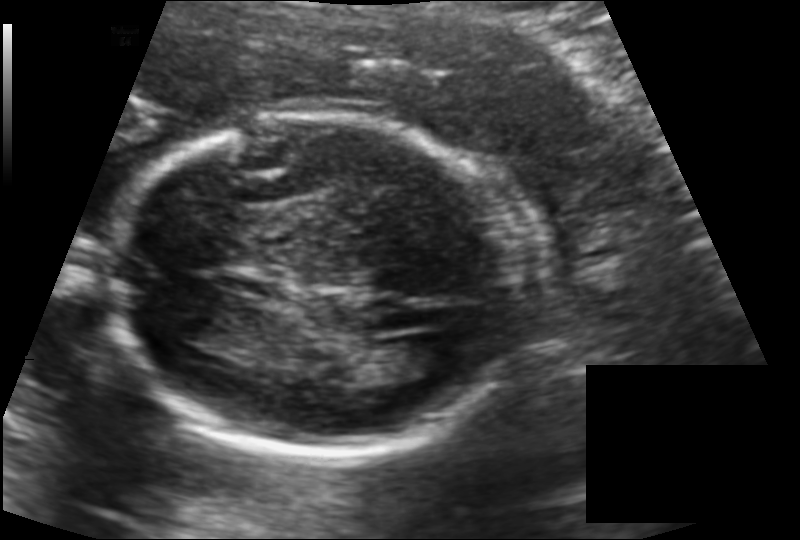
From this fetal ultrasound, estimate the head circumference (image width 113.5 mm).

Head circumference: 172.3 mm.